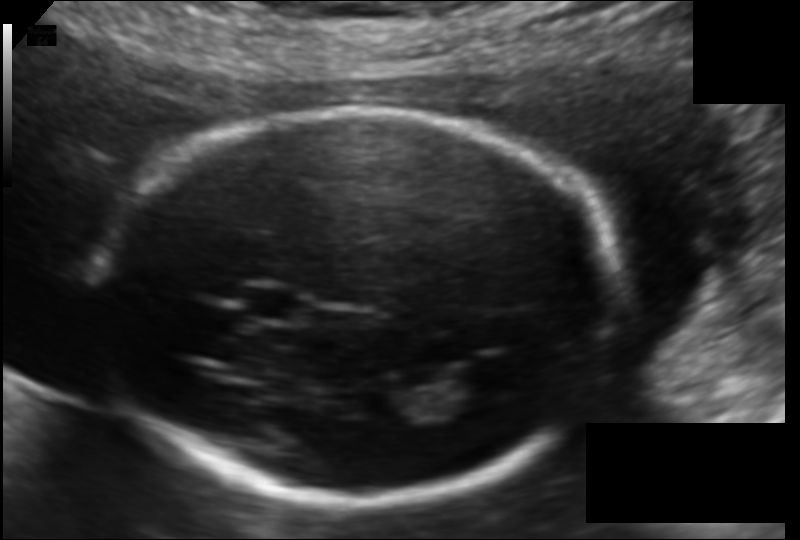
In this fetal head ultrasound, give the bounding box of the cavum septum pellucidum. Image width: 96.1 mm.

[242,281,306,323]